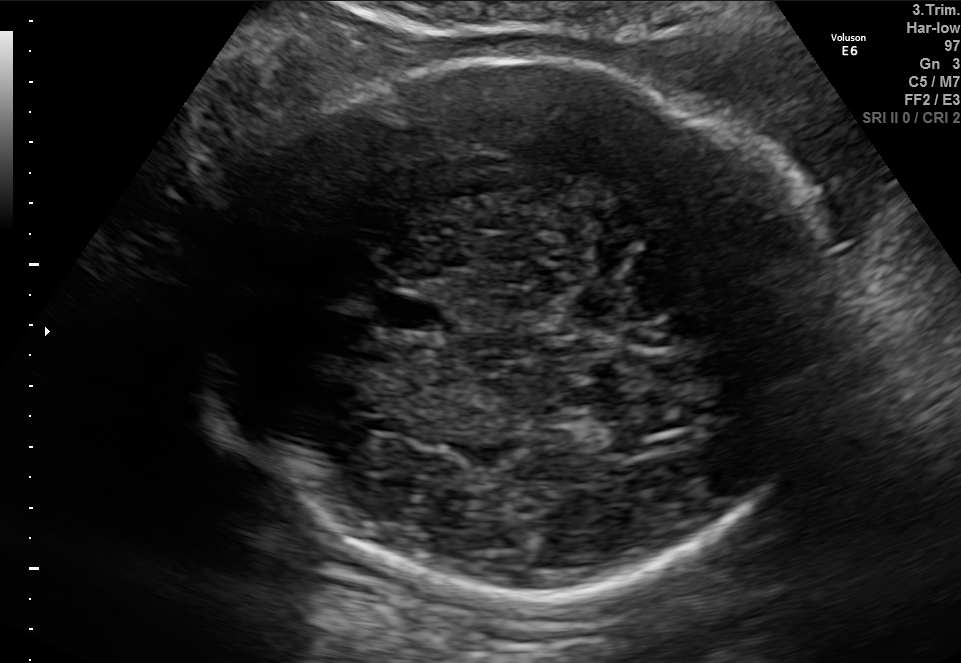
Fetal brain, trans-thalamic plane. Locate the fetal head and, if visible, the cavum septum pellucidum (CSP) and lateral ventricle (LV). Give bounding boxes as [x1,y1,x2,y2].

Head: [197,56,838,593]
CSP: [376,292,453,332]